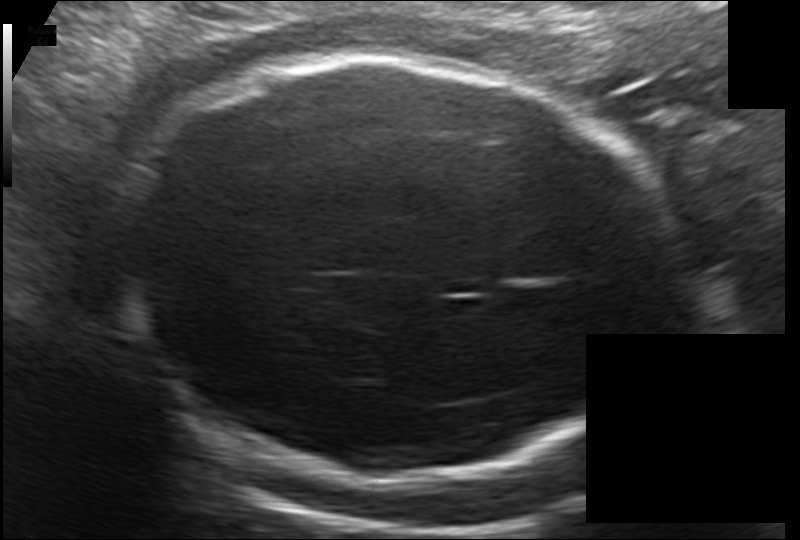
From this fetal ultrasound, estimate the head circumference (image width 138.0 mm).

Head circumference: 272.7 mm.